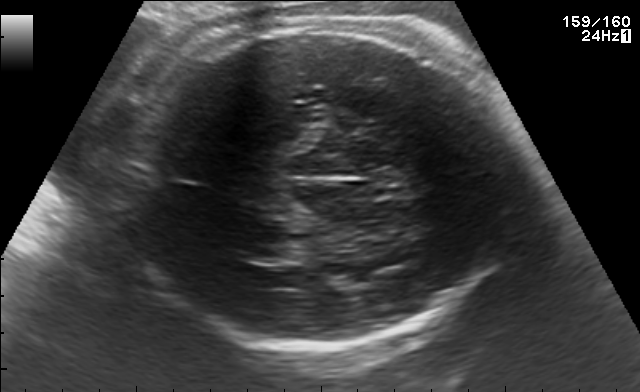
In this fetal brain, trans-thalamic plane, give the bounding box of the fetal head.

[115,16,526,348]